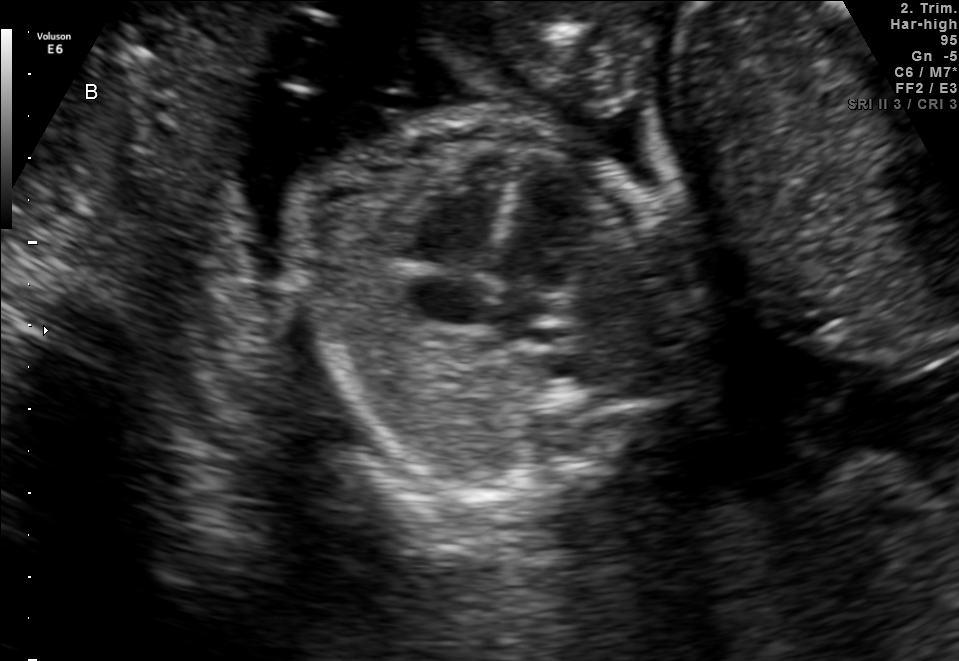
Which standard ultrasound plane is shown: fetal abdomen, fetal brain, fetal femur, fetal thorax, maternal cervix, or other? If it's fetal brain and one of the three standard brain planes (trans-thalamic, trans-cerebellum, trans-ventricular), name which.

Fetal thorax